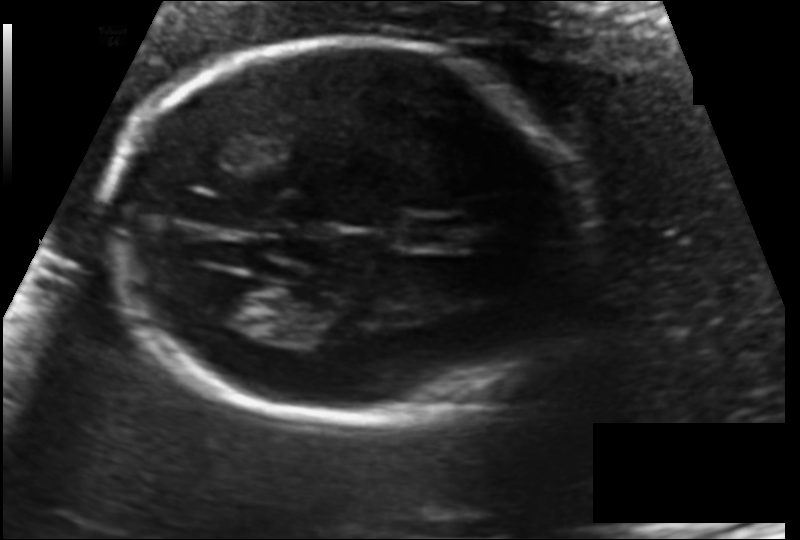
Fetal head ultrasound. Image width: 97.9 mm. Locate the cavum septum pellucidum.

CSP: [408,218,469,248]